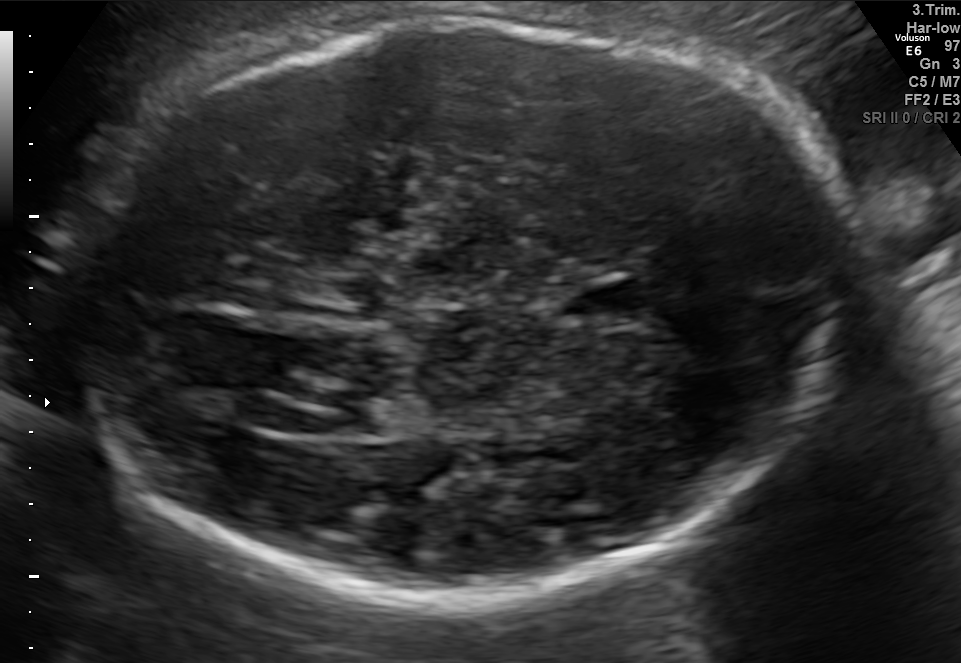
Fetal brain, trans-ventricular plane. Give [x1,y1,x2,y2] bounding boxes for each visible structure among: fetal head, CSP, LV.

Head: [54,11,867,618]